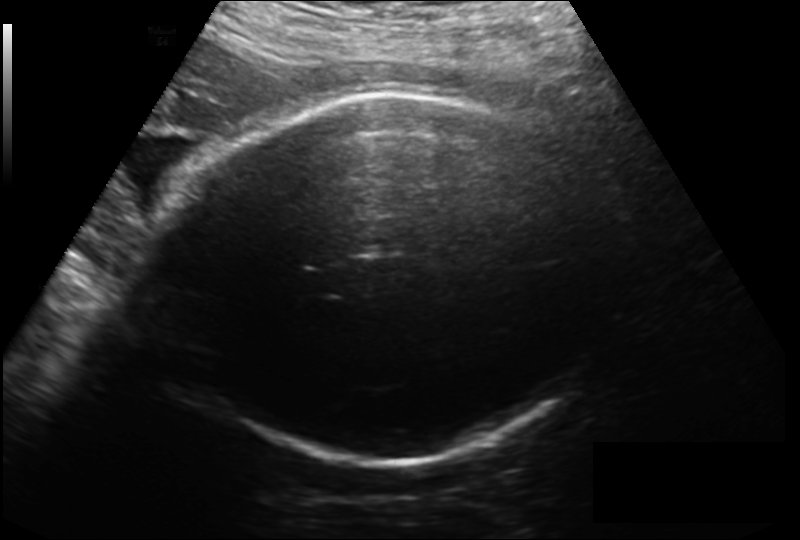
Fetal head ultrasound. Image width: 171.5 mm. Where is the fetal head?

Head bounding box: [159,94,609,462]